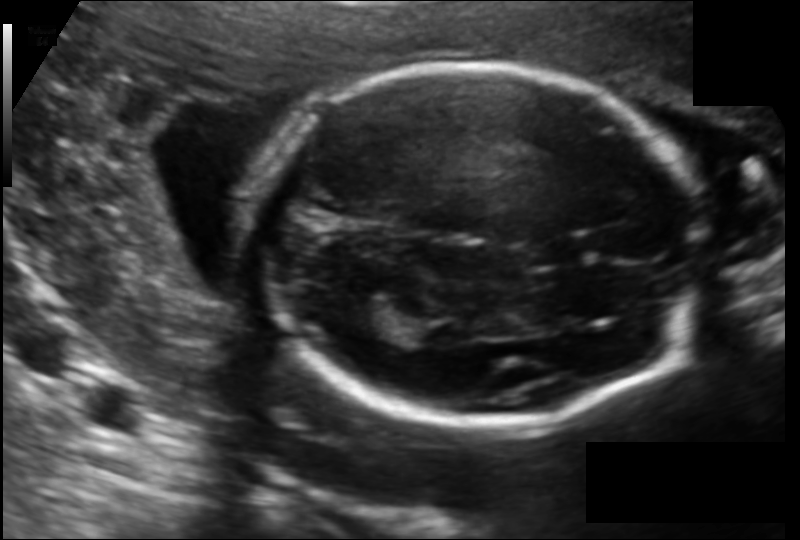
Estimate the fetal head circumference from this 2D ultrasound. Image width: 103.2 mm.

Head circumference: 170.3 mm.